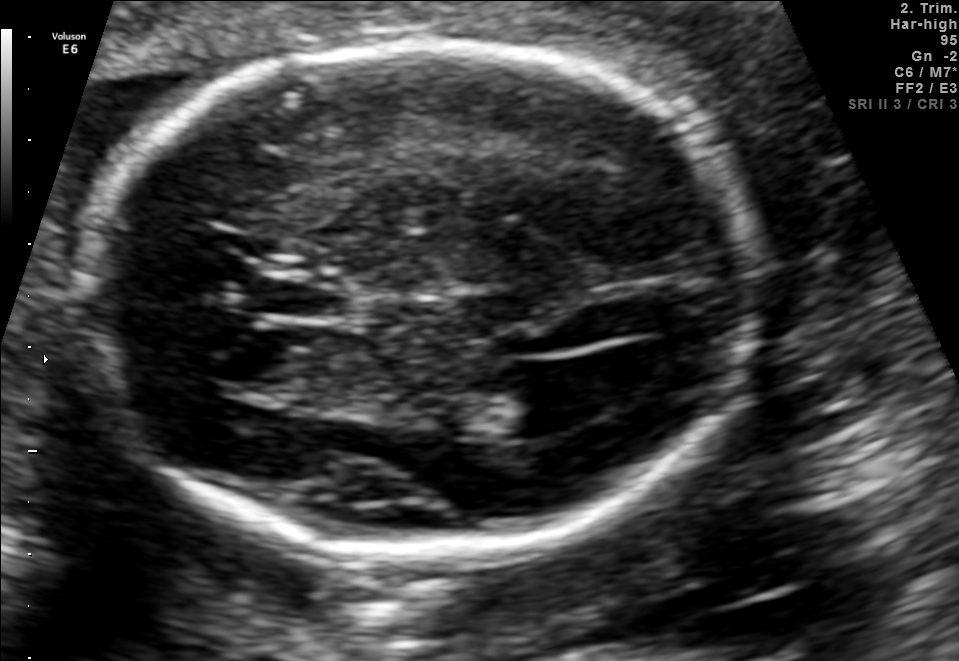
Fetal brain, trans-ventricular plane. Give [x1,y1,x2,y2] bounding boxes for each visible structure among: fetal head, CSP, LV.

Head: [67,32,772,571]
CSP: [248,265,356,326]
Lateral ventricle: [497,351,618,441]